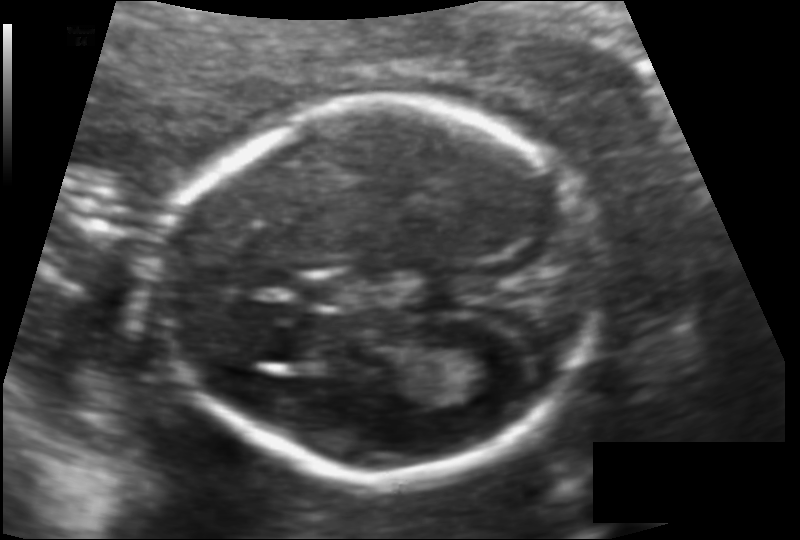
Fetal head ultrasound. Image width: 90.5 mm. Give [x1,y1,x2,y2] bounding boxes for each visible structure among: fetal head, CSP, LV.

Head: [160,105,600,478]
CSP: [295,276,357,307]
Lateral ventricle: [454,341,537,401]